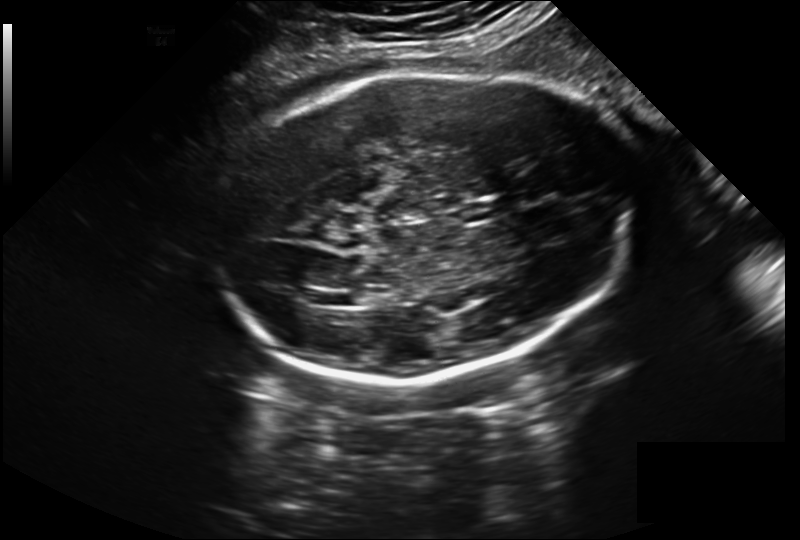
Fetal head ultrasound. Image width: 194.5 mm. Where is the lateral ventricle?

Lateral ventricle bounding box: [337,292,369,305]